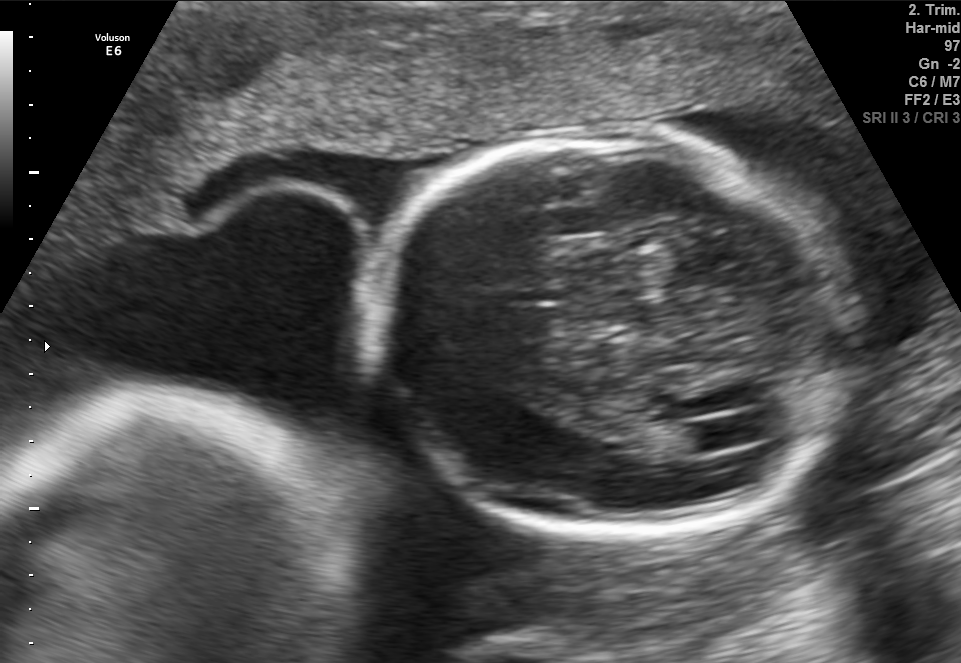
In this fetal brain, trans-ventricular plane, give bounding boxes for the head outline, cavum septum pellucidum (CSP), and lateral ventricle (LV), where visible.

Head: [354,124,870,541]
Lateral ventricle: [682,412,753,456]